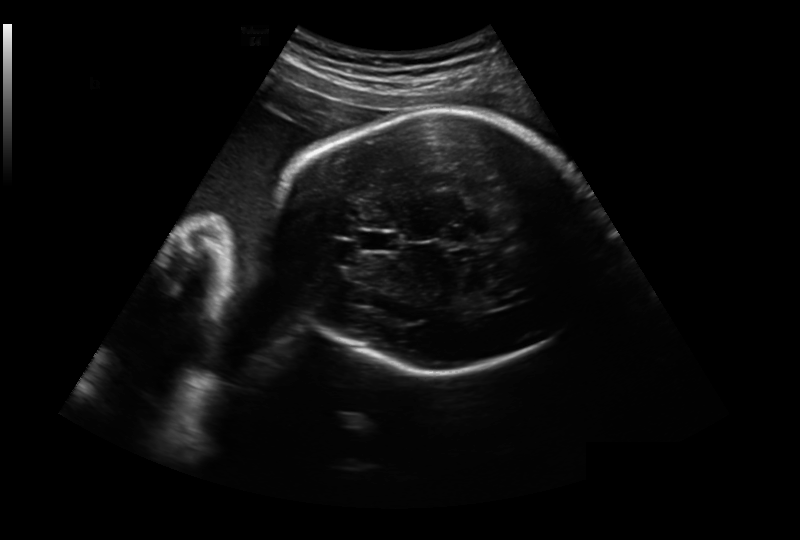
What is the fetal head circumference? Image width is 224.7 mm.

264.6 mm